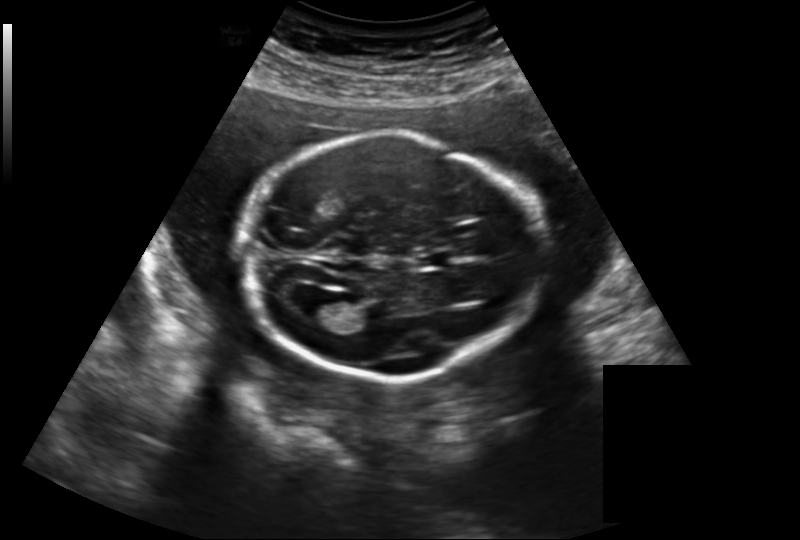
Fetal head ultrasound. Image width: 175.2 mm. Where is the cavum septum pellucidum?

CSP bounding box: [417,250,453,269]